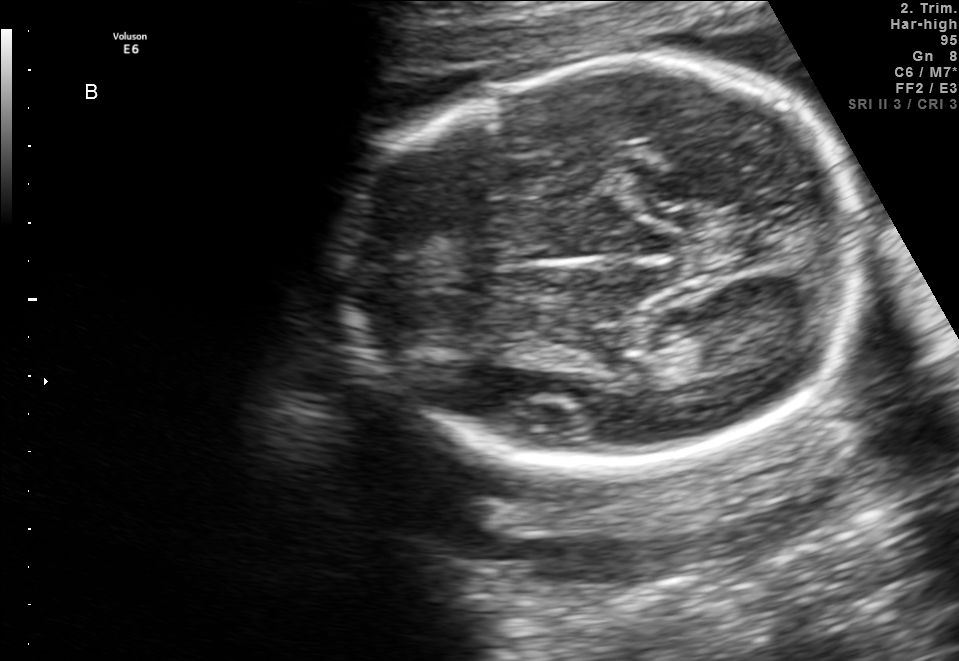
Fetal brain, trans-thalamic plane. Give [x1,y1,x2,y2] bounding boxes for each visible structure among: fetal head, CSP, LV.

Head: [333,66,870,463]
Lateral ventricle: [651,308,757,383]